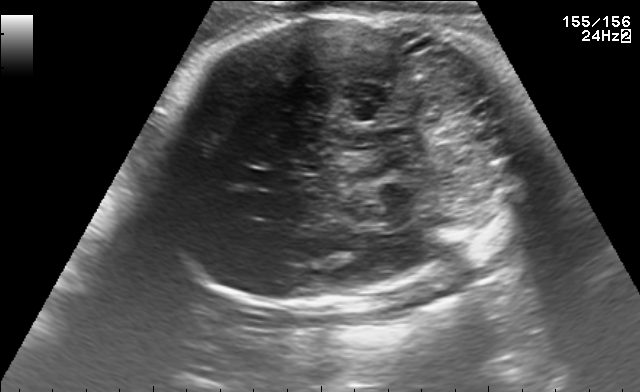
Fetal brain, trans-cerebellum plane. Where is the fetal head?

Head bounding box: [147,8,526,306]